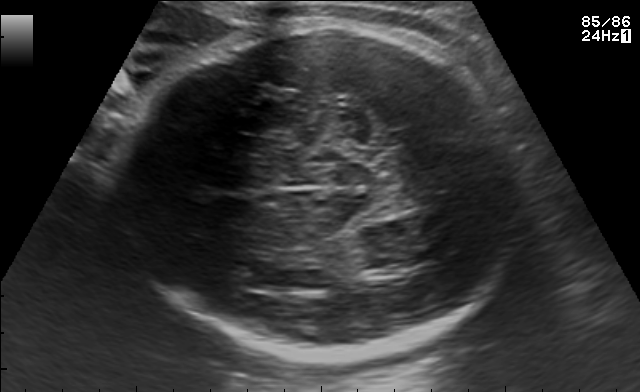
In this fetal brain, trans-thalamic plane, give bounding boxes for the head outline, cavum septum pellucidum (CSP), and lateral ventricle (LV), where visible.

Head: [114,26,529,358]